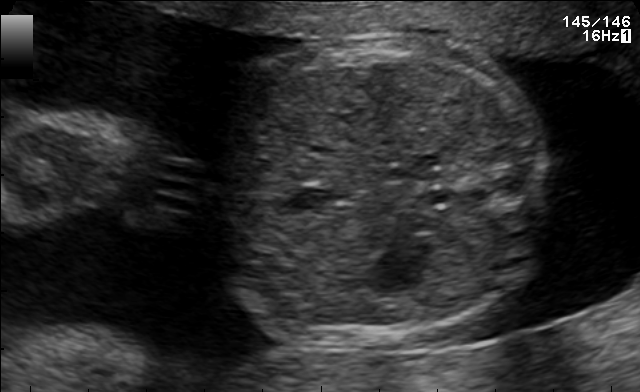
Identify the standard plane in this ultrasound image: fetal abdomen, fetal brain, fetal femur, fetal thorax, maternal cervix, or other. If it's fetal brain and one of the three standard brain planes (trans-thalamic, trans-cerebellum, trans-ventricular), name which.

Fetal abdomen